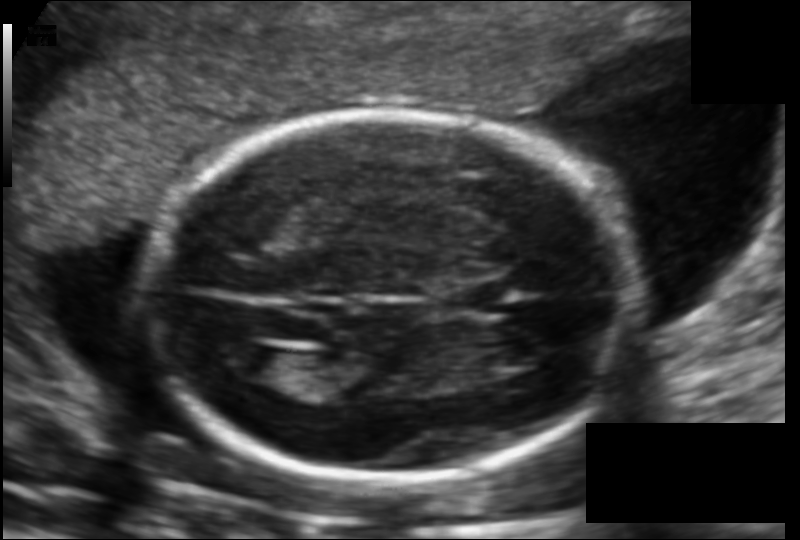
Estimate the fetal head circumference from this 2D ultrasound. Image width: 98.4 mm.

Head circumference: 168.9 mm.